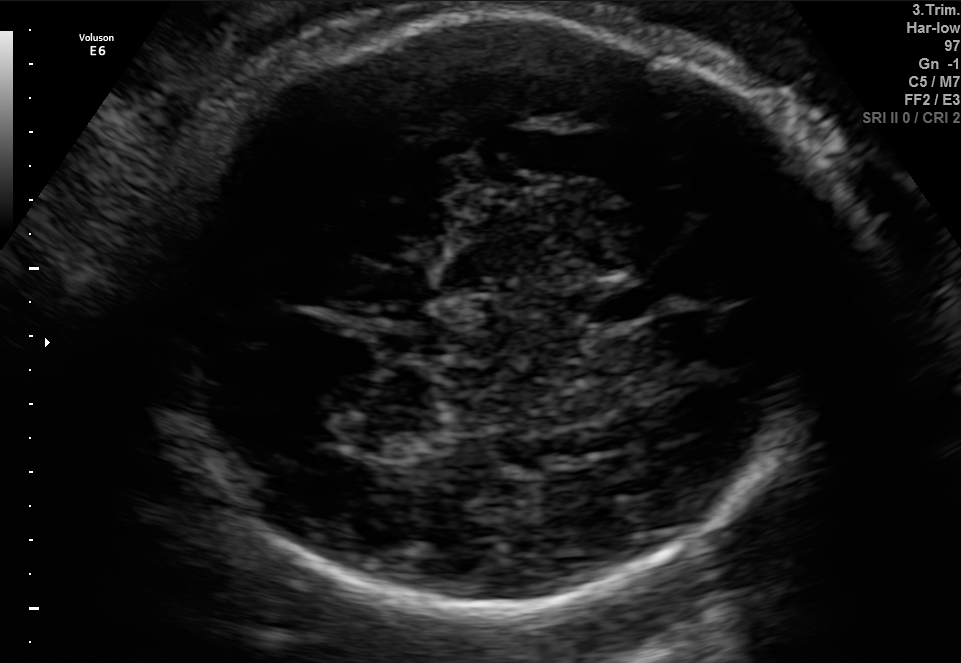
Fetal brain, trans-thalamic plane. Where is the fetal head?

Head bounding box: [149,12,836,609]